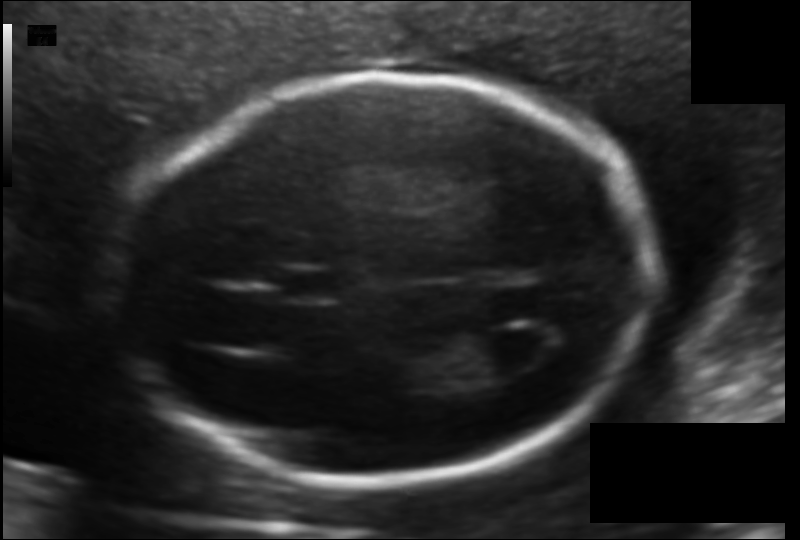
From this fetal ultrasound, estimate the head circumference (image width 93.0 mm).

Head circumference: 176.2 mm.